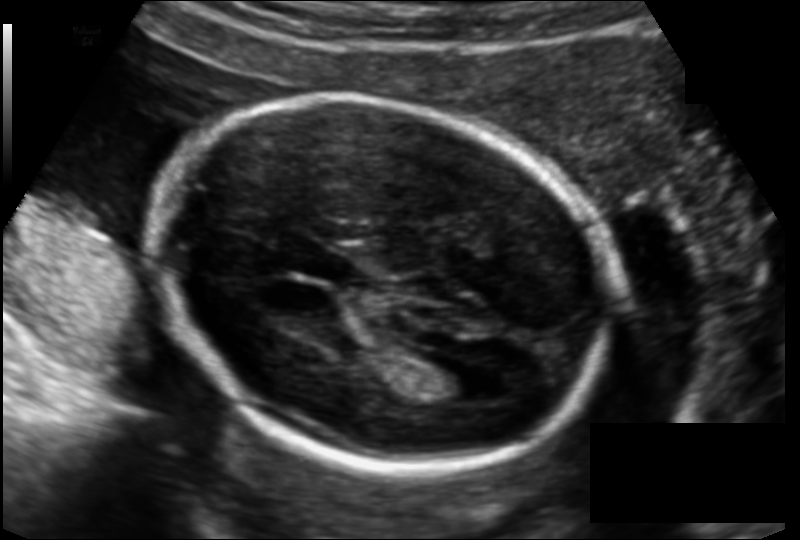
Fetal head ultrasound. Image width: 107.7 mm. Where is the lateral ventricle?

Lateral ventricle bounding box: [418,359,487,406]